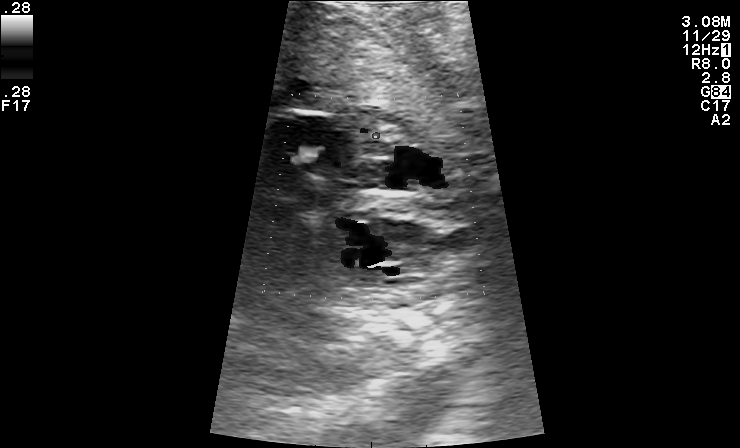
Classify this ultrasound image as one of these — fetal abdomen, fetal brain, fetal femur, fetal thorax, maternal cervix, or other. If it's fetal brain and one of the three standard brain planes (trans-thalamic, trans-cerebellum, trans-ventricular), name which.

Other